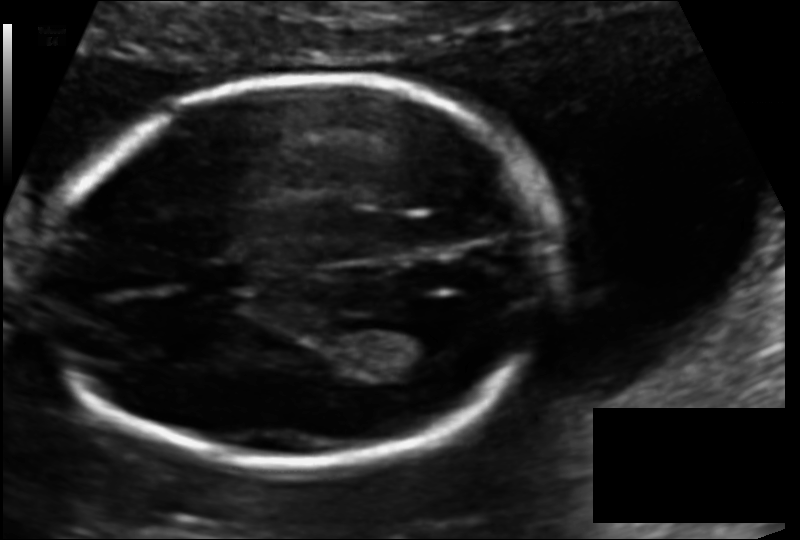
In this fetal head ultrasound, give the bounding box of the cavum septum pellucidum. Image width: 90.5 mm.

[180,258,252,300]